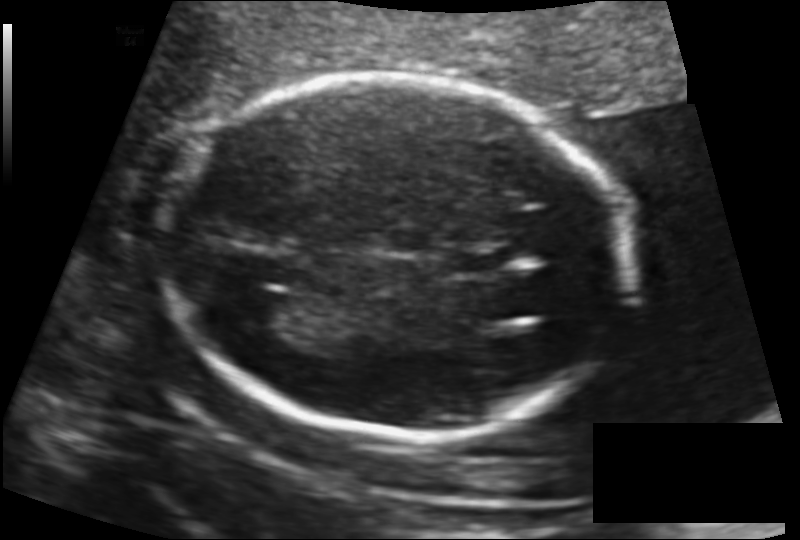
In this fetal head ultrasound, give the bounding box of the fetal head. Image width: 104.1 mm.

[163,74,632,435]